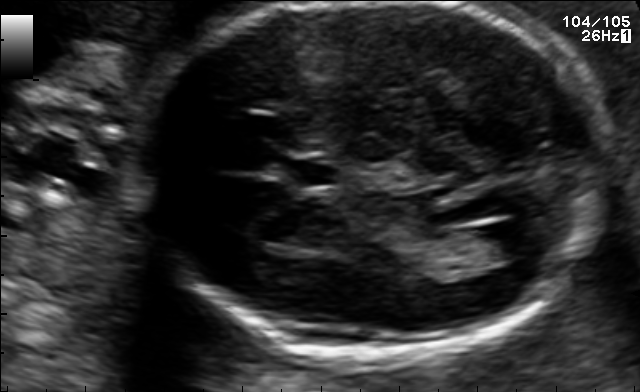
Fetal brain, trans-ventricular plane. Locate the fetal head.

Head: [119,3,619,365]